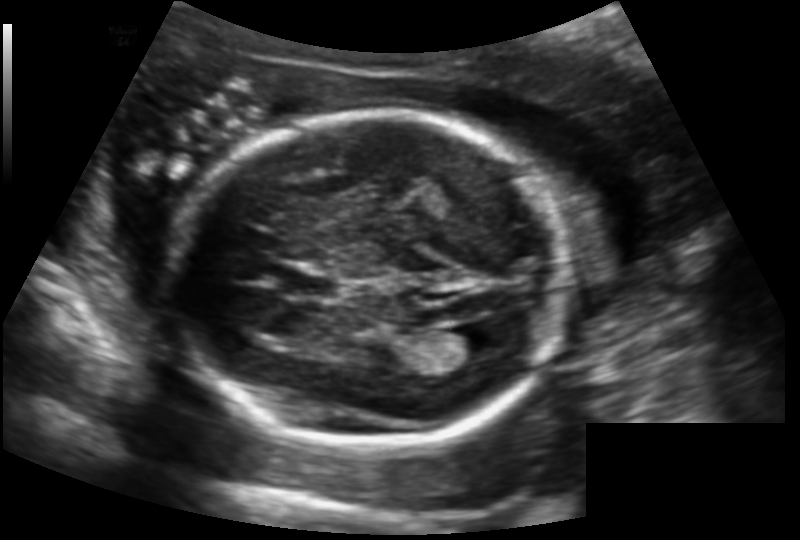
In this fetal head ultrasound, give the bounding box of the lateral ventricle. Image width: 117.4 mm.

[439,318,502,367]